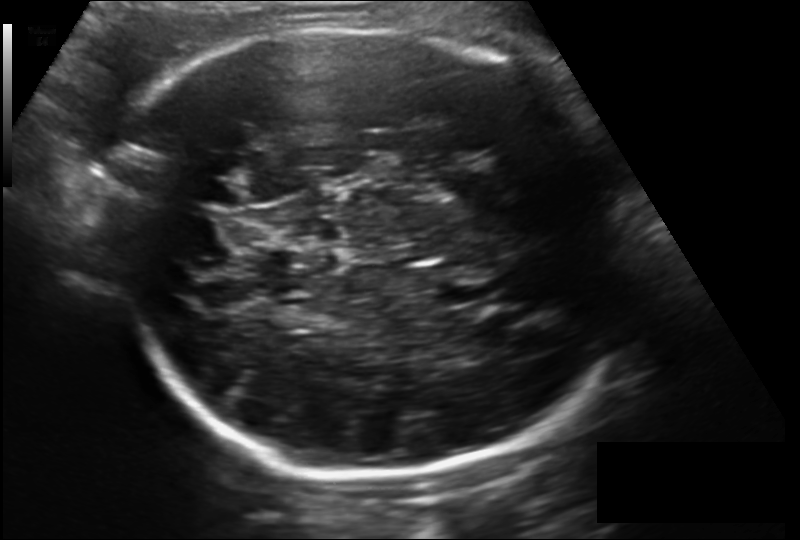
Fetal head ultrasound. Image width: 152.2 mm. Locate the fetal head.

Head: [97,28,630,476]